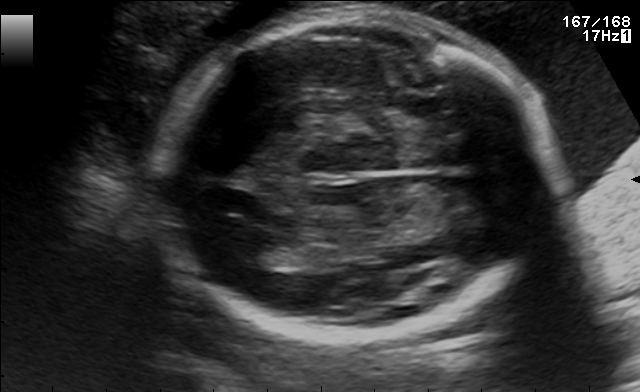
In this fetal brain, trans-ventricular plane, give bounding boxes for the head outline, cavum septum pellucidum (CSP), and lateral ventricle (LV), where visible.

Head: [151,4,565,345]